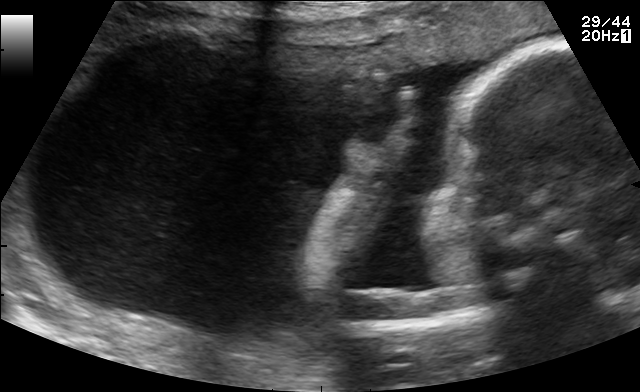
Identify the standard plane in this ultrasound image: fetal abdomen, fetal brain, fetal femur, fetal thorax, maternal cervix, or other. If it's fetal brain and one of the three standard brain planes (trans-thalamic, trans-cerebellum, trans-ventricular), name which.

Other